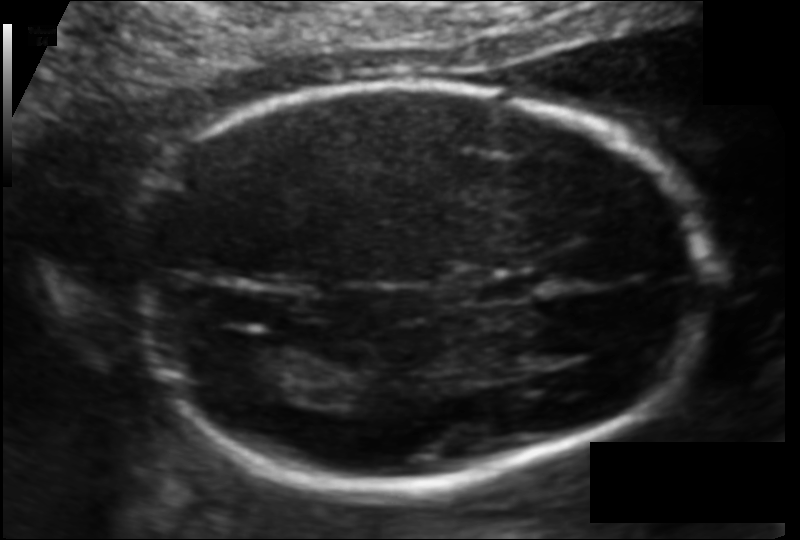
Estimate the fetal head circumference from this 2D ultrasound. Image width: 87.4 mm.

Head circumference: 172.3 mm.